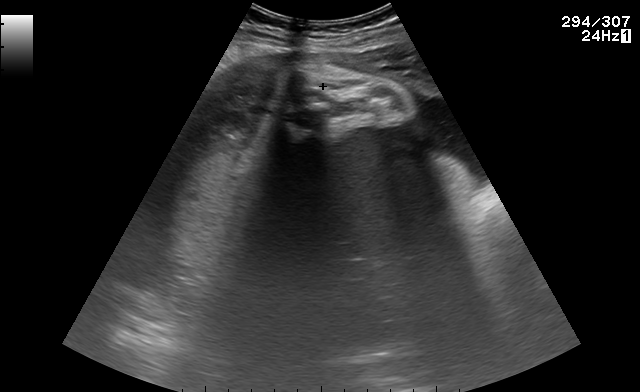
Classify this ultrasound image as one of these — fetal abdomen, fetal brain, fetal femur, fetal thorax, maternal cervix, or other. If it's fetal brain and one of the three standard brain planes (trans-thalamic, trans-cerebellum, trans-ventricular), name which.

Other